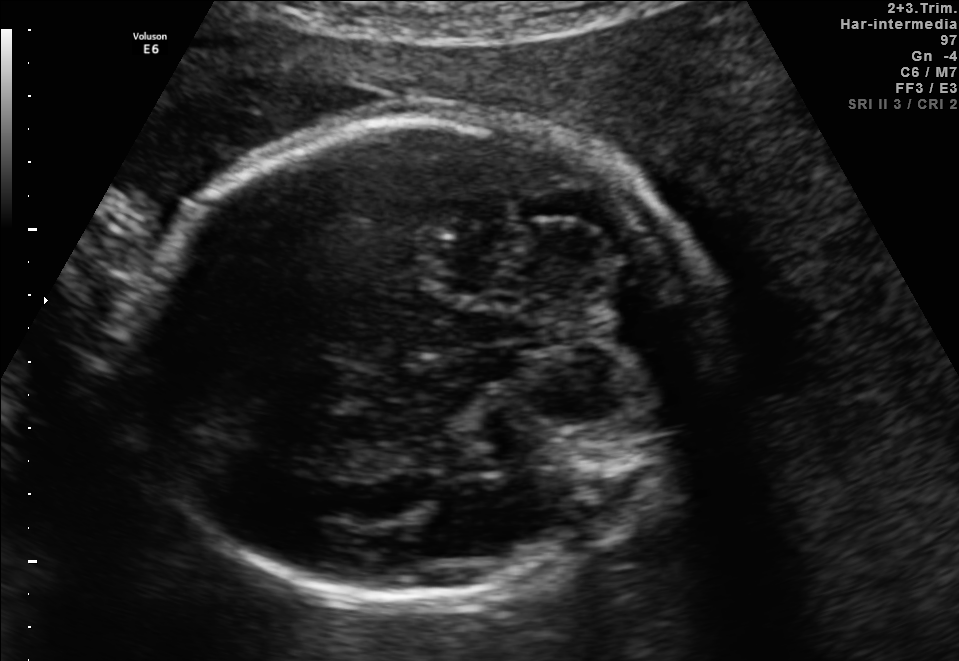
Fetal brain, trans-cerebellum plane. Locate the fetal head and, if visible, the cavum septum pellucidum (CSP) and lateral ventricle (LV). Give bounding boxes as [x1,y1,x2,y2].

Head: [135,110,704,599]